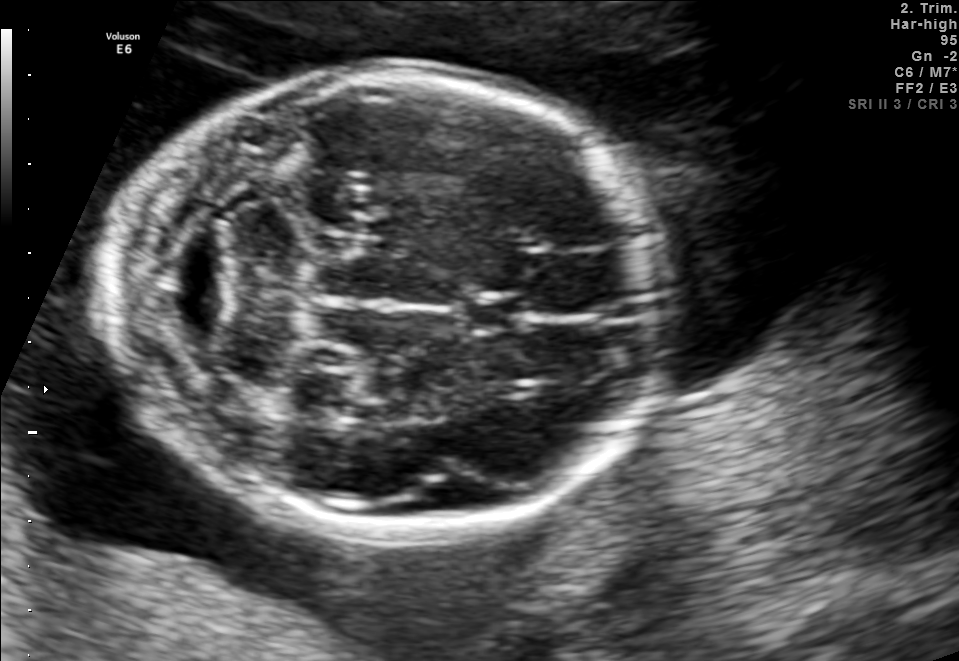
Fetal brain, trans-cerebellum plane. Locate the fetal head and, if visible, the cavum septum pellucidum (CSP) and lateral ventricle (LV). Give bounding boxes as [x1,y1,x2,y2].

Head: [106,71,661,530]
CSP: [465,295,528,330]